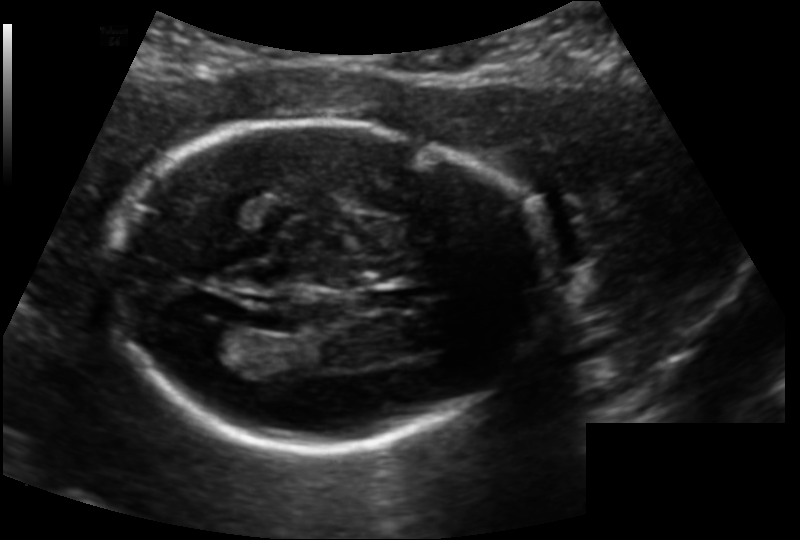
Measure the fetal head circumference shown in this ultrasound image. Image width: 111.5 mm.

Head circumference: 175.4 mm.